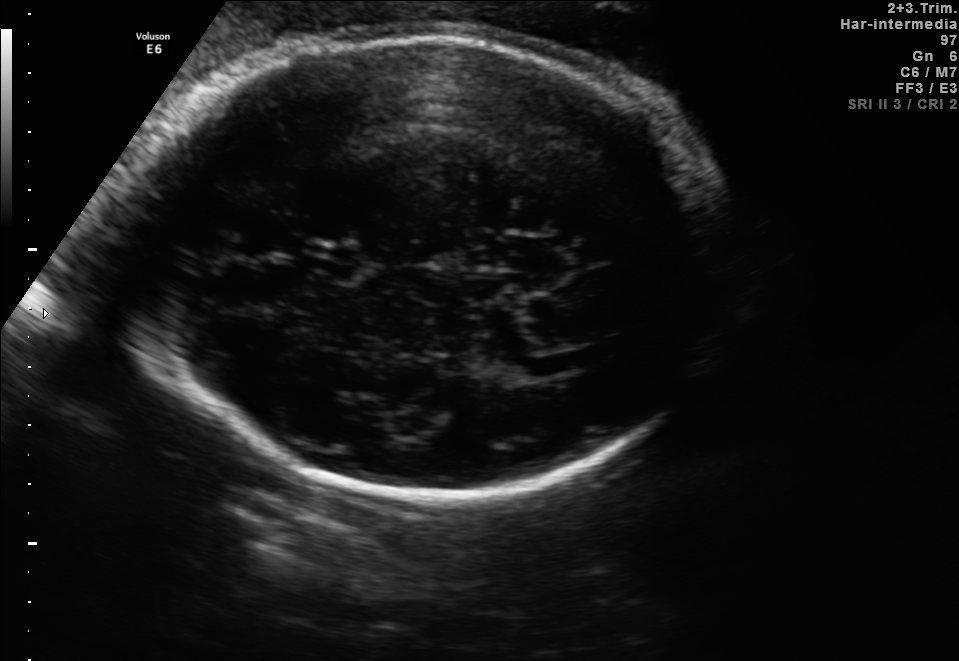
Fetal brain, trans-thalamic plane. Where is the lateral ventricle?

Lateral ventricle bounding box: [555,334,627,377]